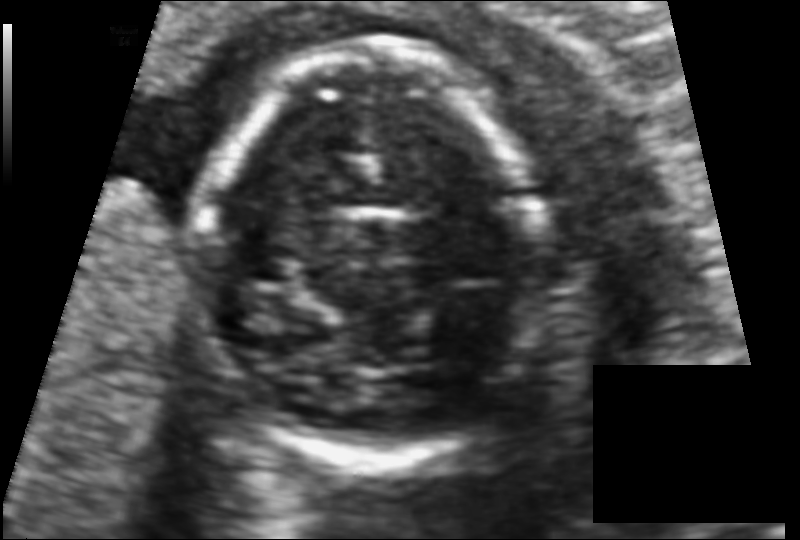
In this fetal head ultrasound, give the bounding box of the fetal head. Image width: 74.5 mm.

[205,42,541,457]